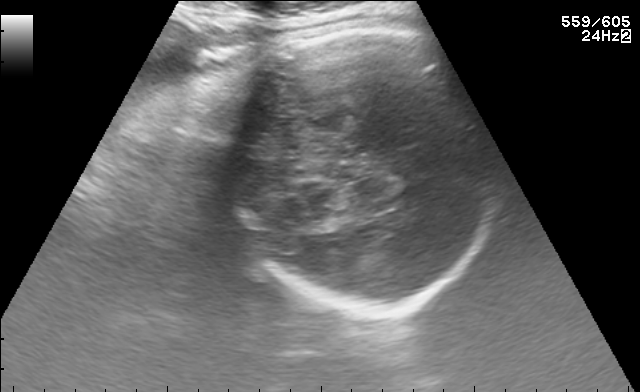
Classify this ultrasound image as one of these — fetal abdomen, fetal brain, fetal femur, fetal thorax, maternal cervix, or other. If it's fetal brain and one of the three standard brain planes (trans-thalamic, trans-cerebellum, trans-ventricular), name which.

Fetal brain